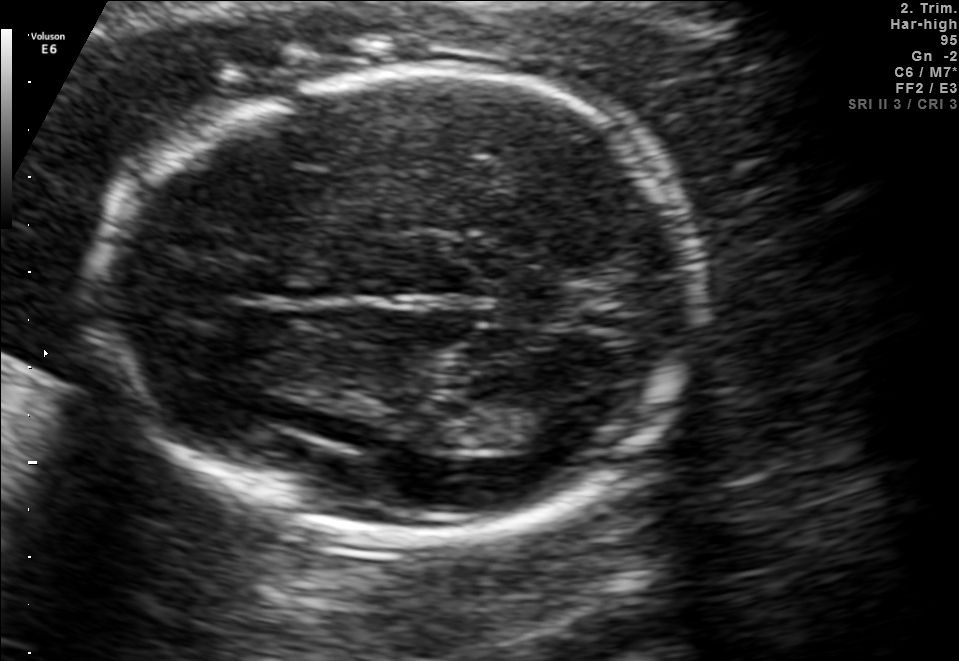
Classify this ultrasound image as one of these — fetal abdomen, fetal brain, fetal femur, fetal thorax, maternal cervix, or other. If it's fetal brain and one of the three standard brain planes (trans-thalamic, trans-cerebellum, trans-ventricular), name which.

Fetal brain (trans-thalamic plane)